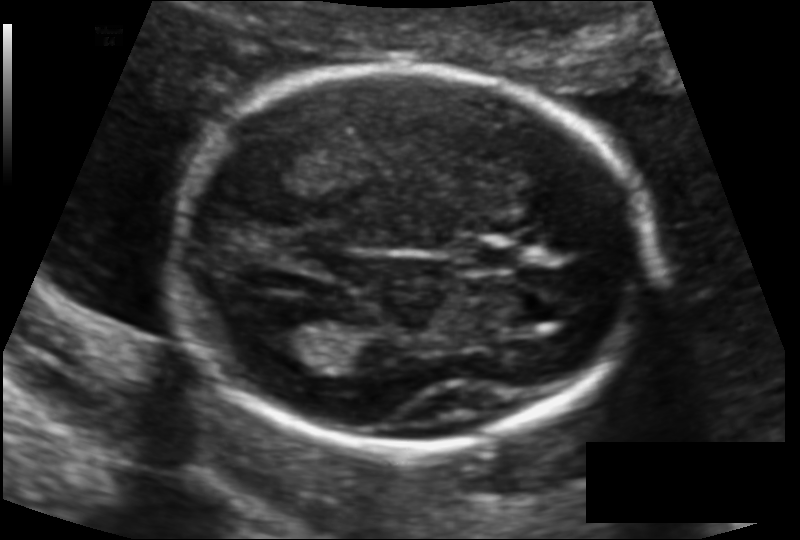
In this fetal head ultrasound, give bounding boxes for the head outline, cavum septum pellucidum (CSP), and lateral ventricle (LV), where visible. Image width: 93.3 mm.

Head: [172,68,652,448]
CSP: [461,240,516,271]
Lateral ventricle: [247,297,338,371]